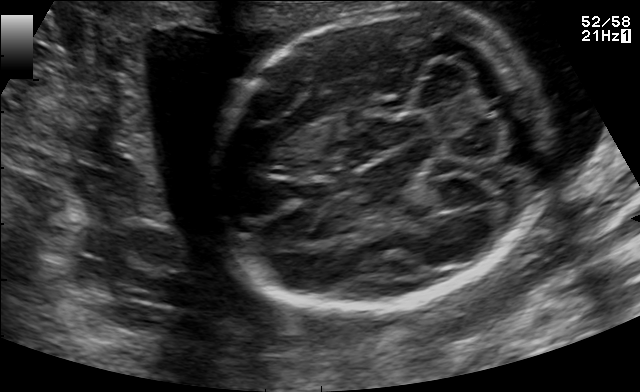
Fetal brain, trans-cerebellum plane. Locate the fetal head.

Head: [220,9,537,311]